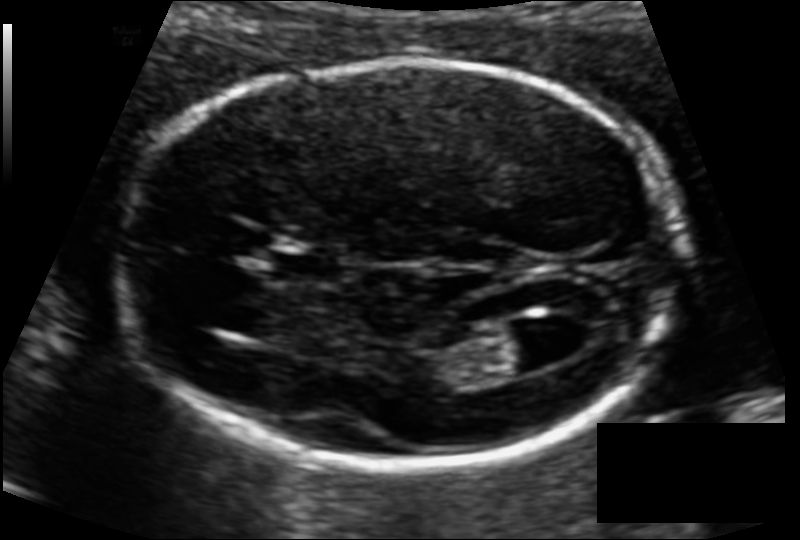
Estimate the fetal head circumference from this 2D ultrasound. Image width: 83.4 mm.

Head circumference: 163.4 mm.